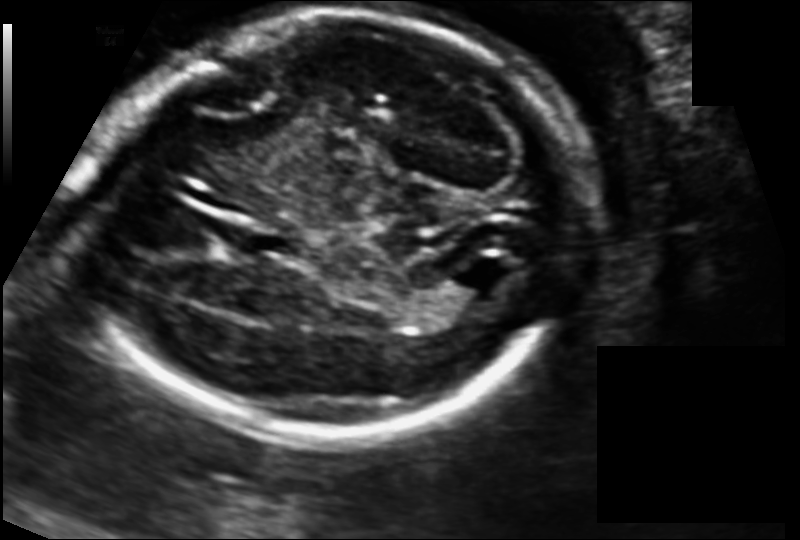
Fetal head ultrasound. Image width: 100.4 mm. Give [x1,y1,x2,y2] bounding boxes for each visible structure among: fetal head, CSP, LV.

Head: [98,11,582,440]
Lateral ventricle: [445,236,525,314]